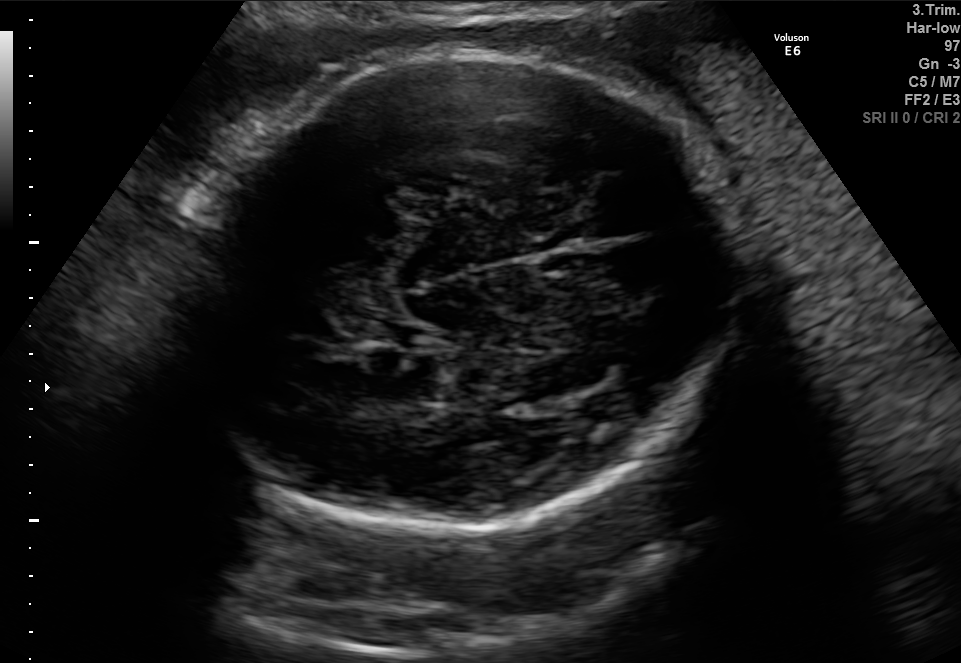
Fetal brain, trans-thalamic plane. Locate the fetal head and, if visible, the cavum septum pellucidum (CSP) and lateral ventricle (LV). Give bounding boxes as [x1,y1,x2,y2].

Head: [187,55,738,534]